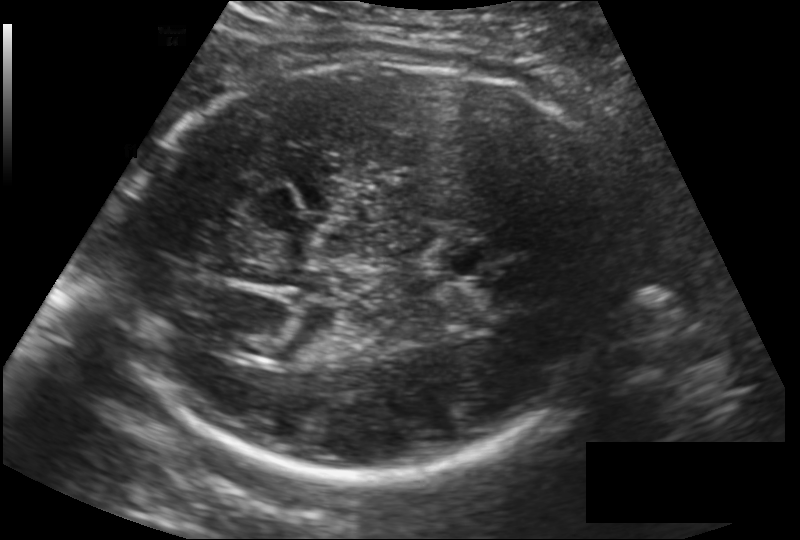
Fetal head ultrasound. Image width: 148.6 mm. Give [x1,y1,x2,y2] bounding boxes for each visible structure among: fetal head, CSP, LV.

Head: [113,64,634,473]
CSP: [438,240,506,279]